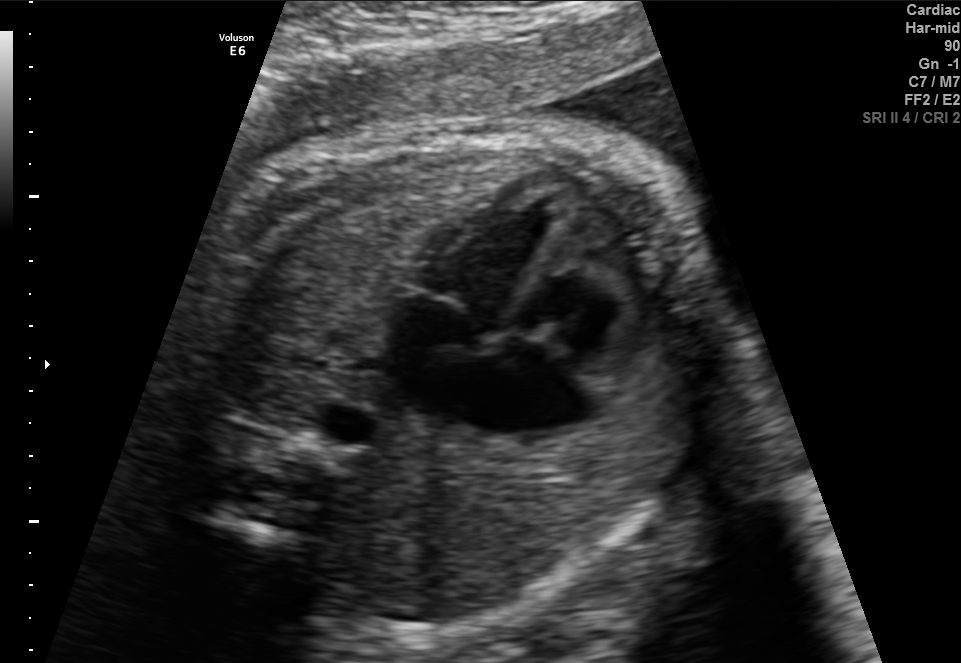
Which standard ultrasound plane is shown: fetal abdomen, fetal brain, fetal femur, fetal thorax, maternal cervix, or other? If it's fetal brain and one of the three standard brain planes (trans-thalamic, trans-cerebellum, trans-ventricular), name which.

Fetal thorax